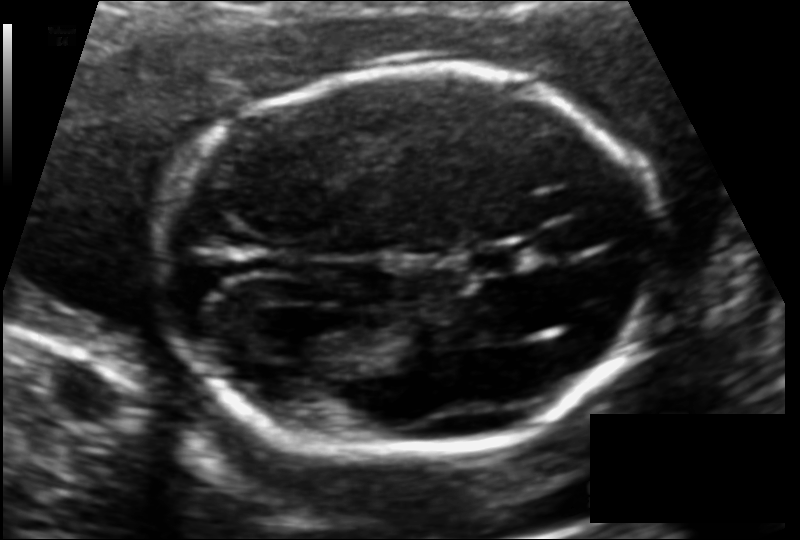
Fetal head ultrasound. Image width: 93.1 mm. Where is the cavum septum pellucidum?

CSP bounding box: [467,243,524,275]